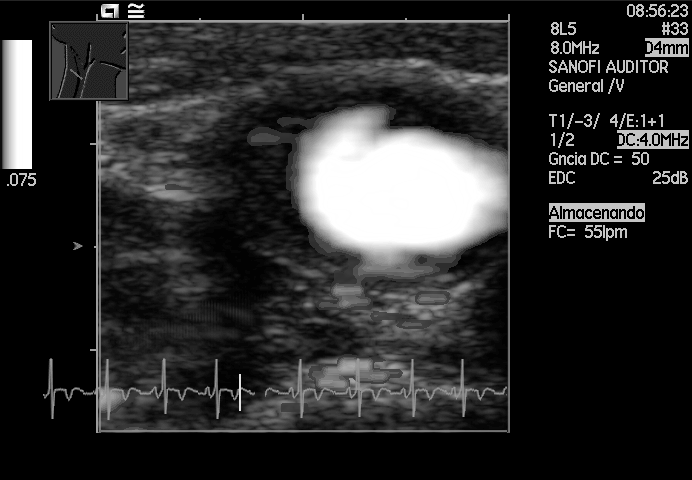
Identify the standard plane in this ultrasound image: fetal abdomen, fetal brain, fetal femur, fetal thorax, maternal cervix, or other. If it's fetal brain and one of the three standard brain planes (trans-thalamic, trans-cerebellum, trans-ventricular), name which.

Other